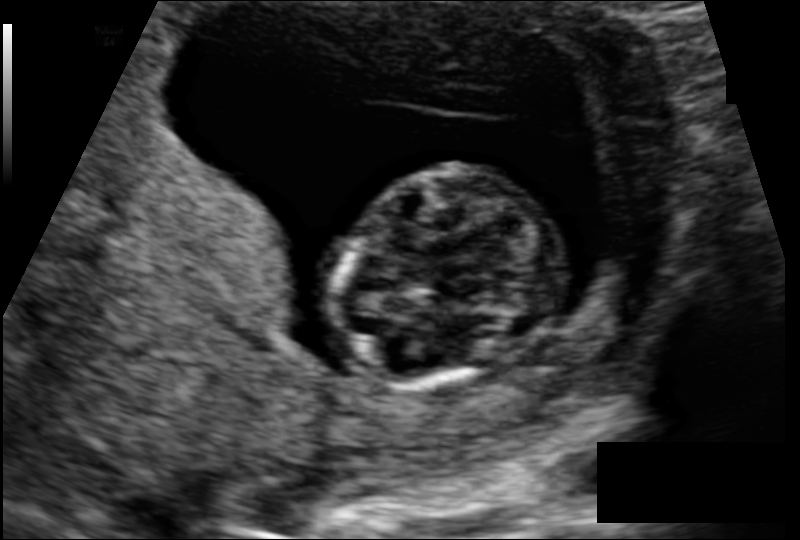
In this fetal head ultrasound, give bounding boxes for the head outline, cavum septum pellucidum (CSP), and lateral ventricle (LV), where visible. Image width: 86.1 mm.

Head: [337,162,543,391]